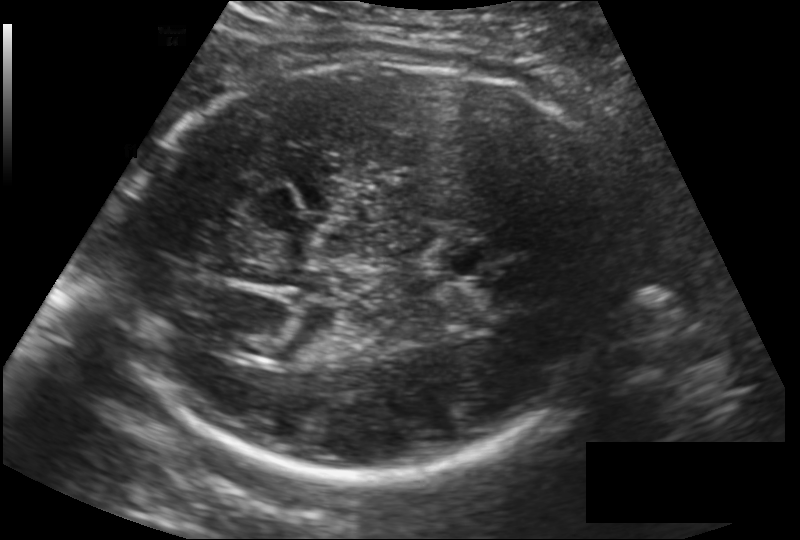
Estimate the fetal head circumference from this 2D ultrasound.

Head circumference: 278.3 mm (image width 148.6 mm).